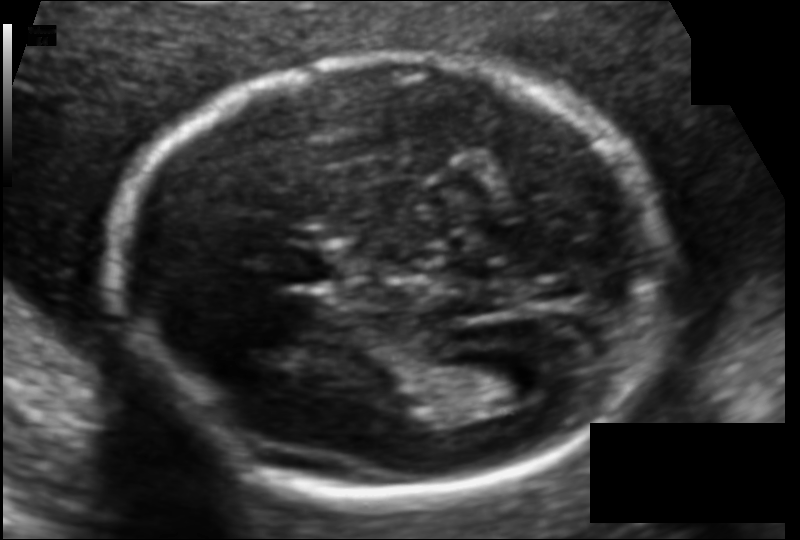
Fetal head ultrasound. Image width: 83.5 mm. Locate the lateral ventricle.

Lateral ventricle: [460,346,554,413]